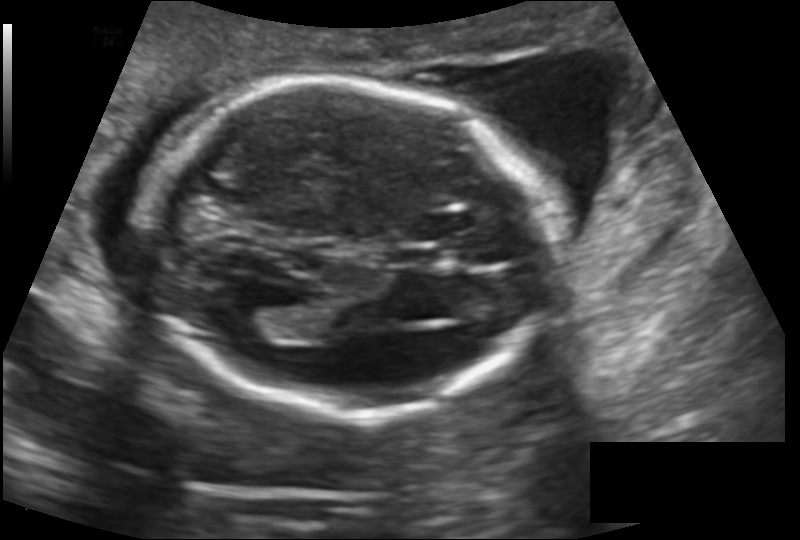
Fetal head ultrasound. Image width: 116.4 mm. Locate the lateral ventricle.

Lateral ventricle: [227,307,280,341]